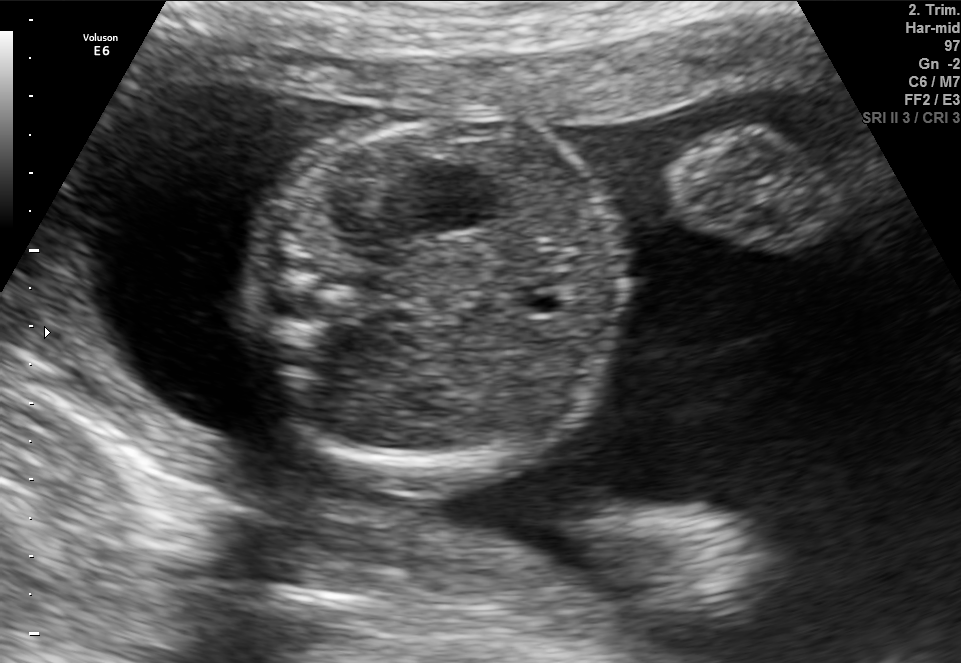
Classify this ultrasound image as one of these — fetal abdomen, fetal brain, fetal femur, fetal thorax, maternal cervix, or other. If it's fetal brain and one of the three standard brain planes (trans-thalamic, trans-cerebellum, trans-ventricular), name which.

Fetal abdomen